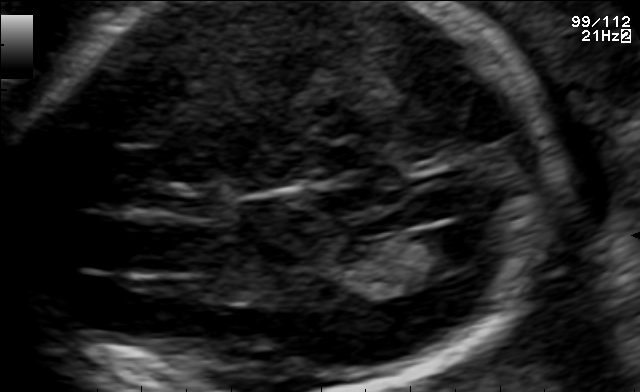
Fetal brain, trans-ventricular plane. Where is the cavum septum pellucidum?

CSP bounding box: [177,188,221,216]